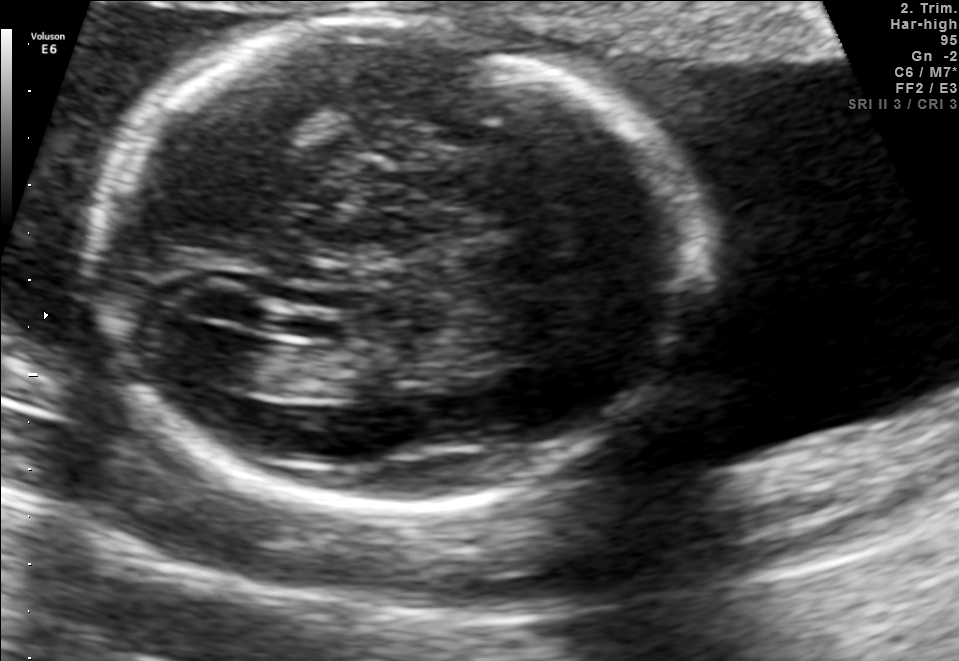
Which standard ultrasound plane is shown: fetal abdomen, fetal brain, fetal femur, fetal thorax, maternal cervix, or other? If it's fetal brain and one of the three standard brain planes (trans-thalamic, trans-cerebellum, trans-ventricular), name which.

Fetal brain (trans-ventricular plane)